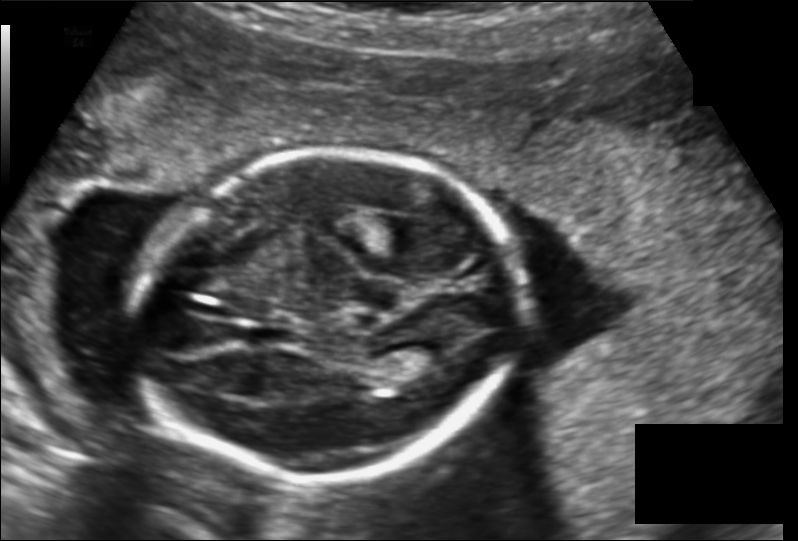
Fetal head ultrasound. Image width: 118.8 mm. Where is the lateral ventricle?

Lateral ventricle bounding box: [398,331,462,377]